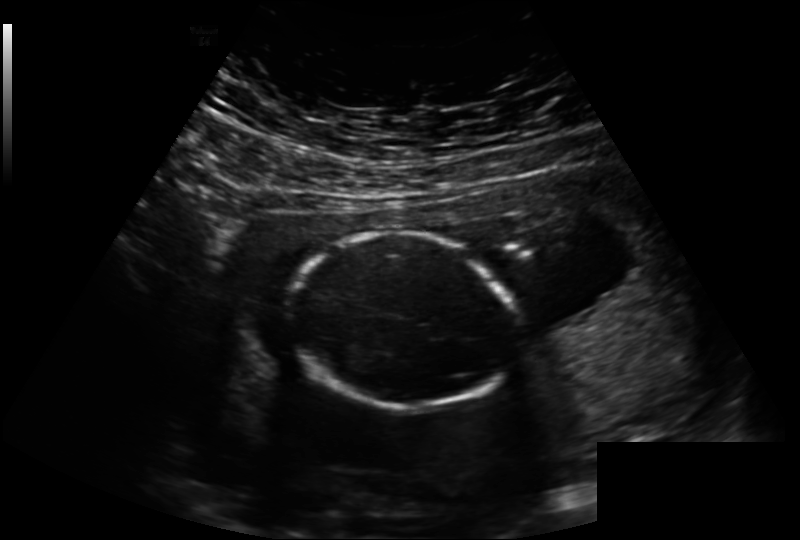
Estimate the fetal head circumference from this 2D ultrasound.

Head circumference: 146.7 mm (image width 177.0 mm).